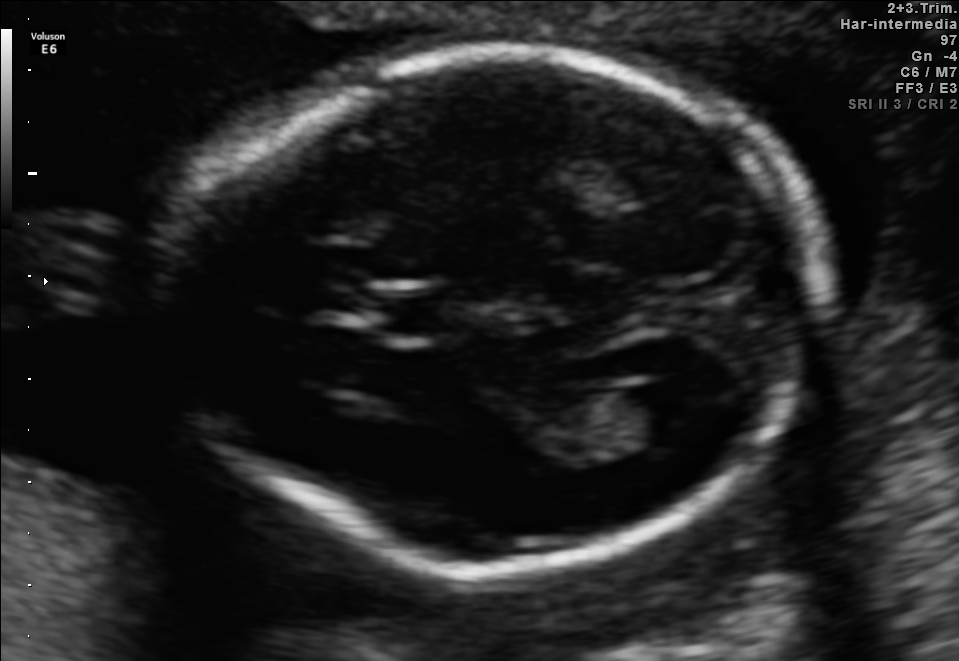
Fetal brain, trans-ventricular plane. Where is the lateral ventricle?

Lateral ventricle bounding box: [631,366,722,440]